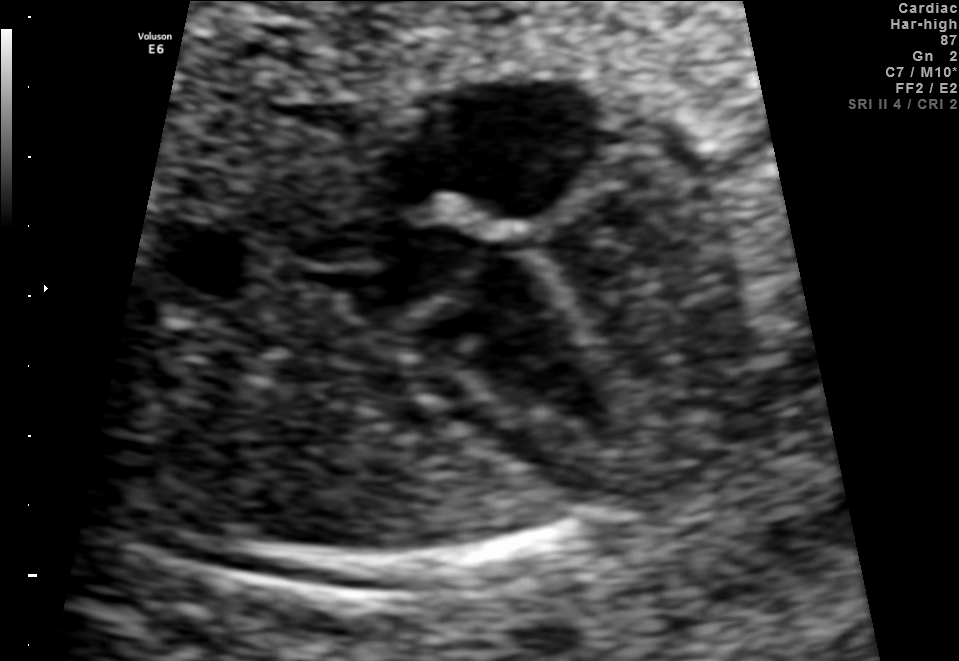
Identify the standard plane in this ultrasound image: fetal abdomen, fetal brain, fetal femur, fetal thorax, maternal cervix, or other. If it's fetal brain and one of the three standard brain planes (trans-thalamic, trans-cerebellum, trans-ventricular), name which.

Fetal thorax